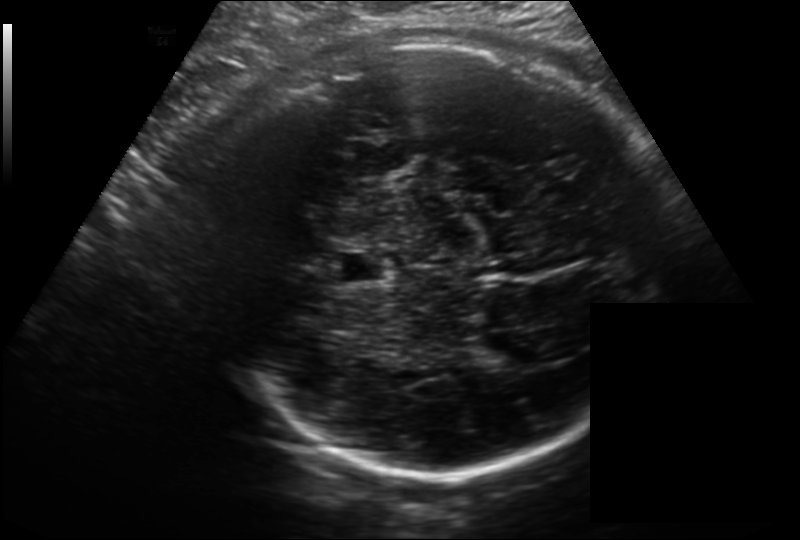
Fetal head ultrasound. Image width: 171.5 mm. Locate the fetal head.

Head: [210,38,668,473]